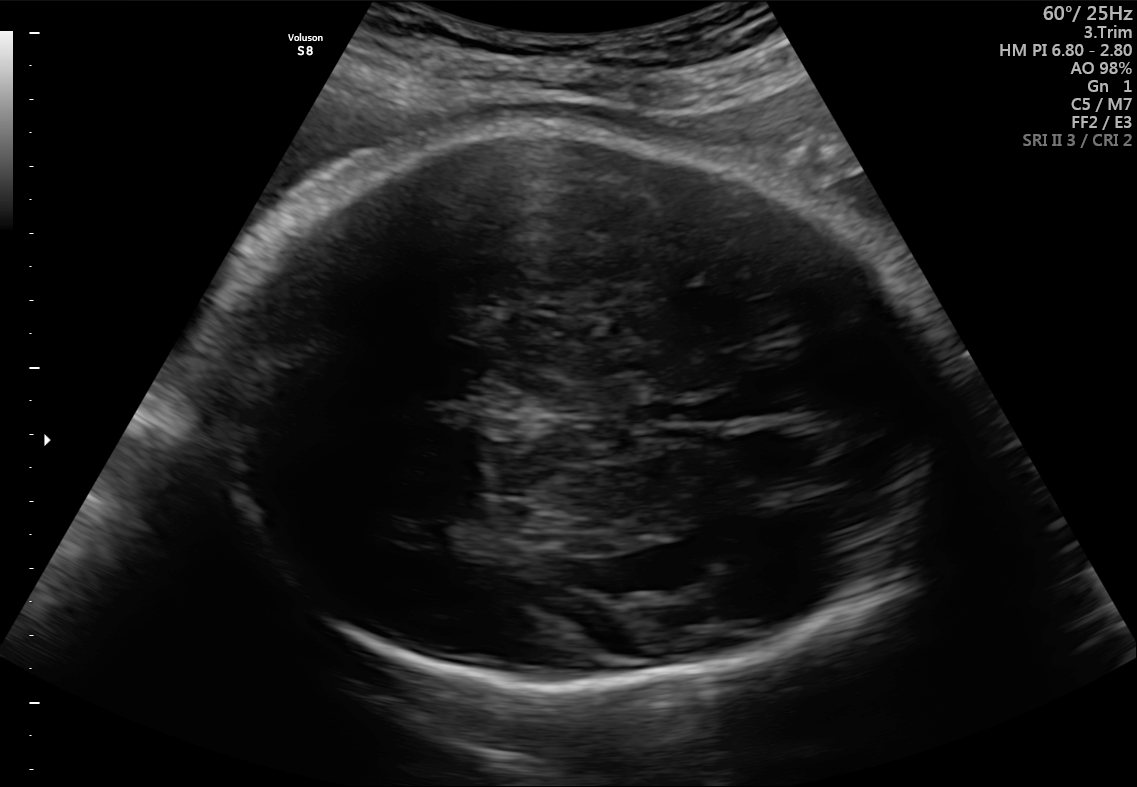
Fetal brain, trans-thalamic plane. Where is the fetal head?

Head bounding box: [226,127,927,693]